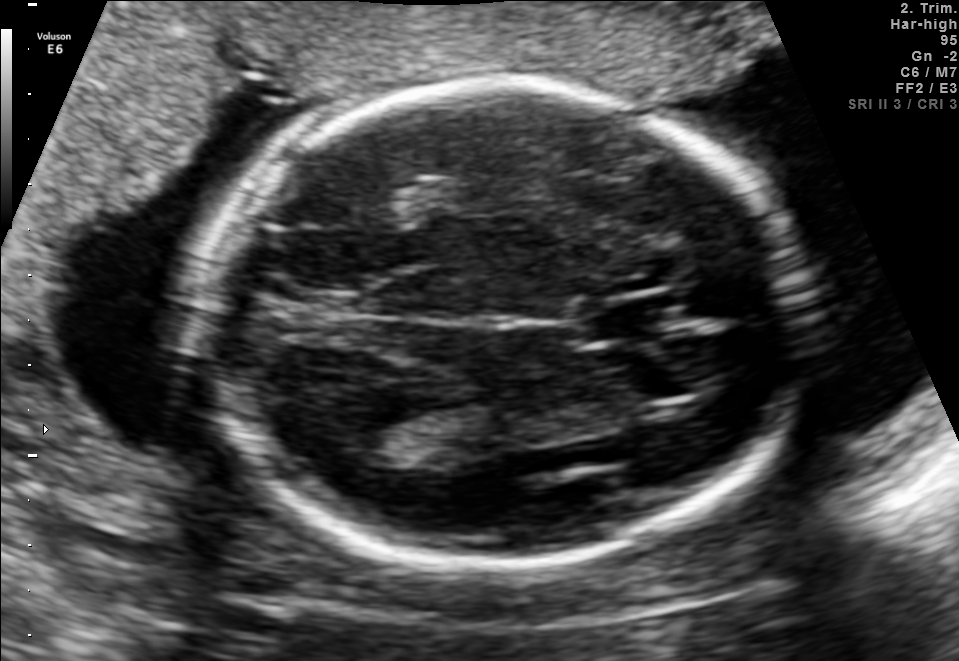
In this fetal brain, trans-thalamic plane, give the bounding box of the fetal head.

[200,83,789,560]